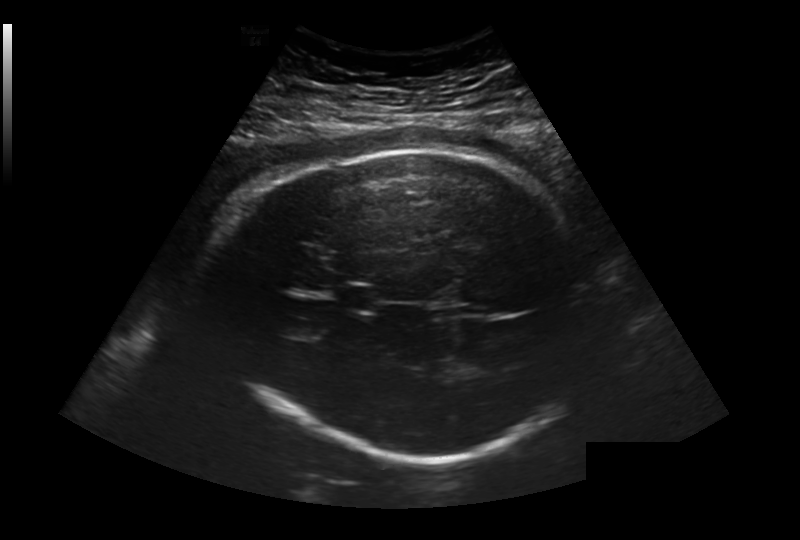
Fetal head ultrasound. Image width: 224.9 mm. Locate the cavum septum pellucidum.

CSP: [335,282,383,316]